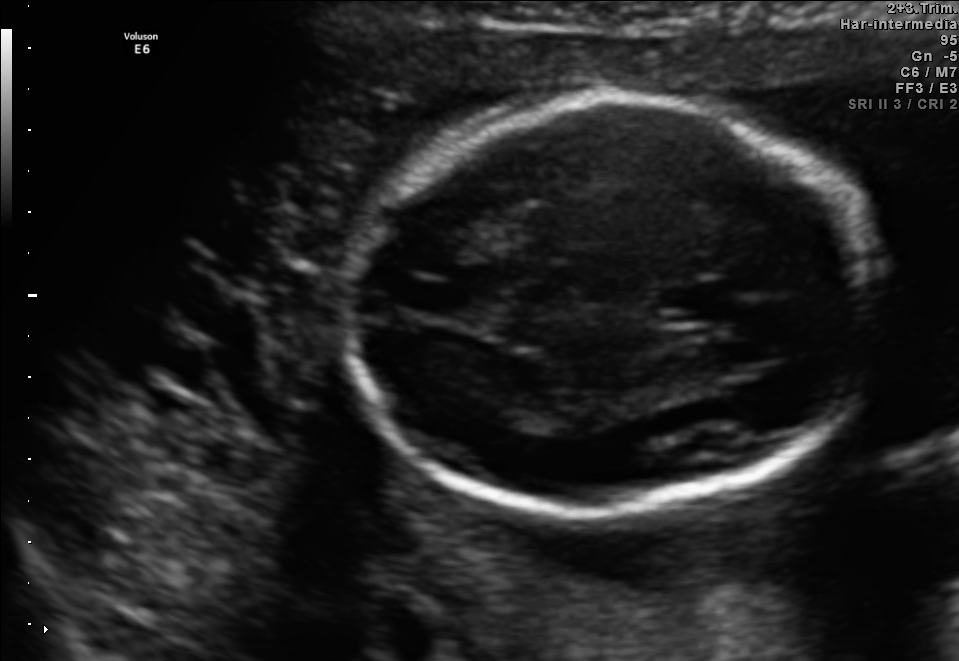
Fetal brain, trans-thalamic plane. Locate the fetal head.

Head: [345,100,880,509]